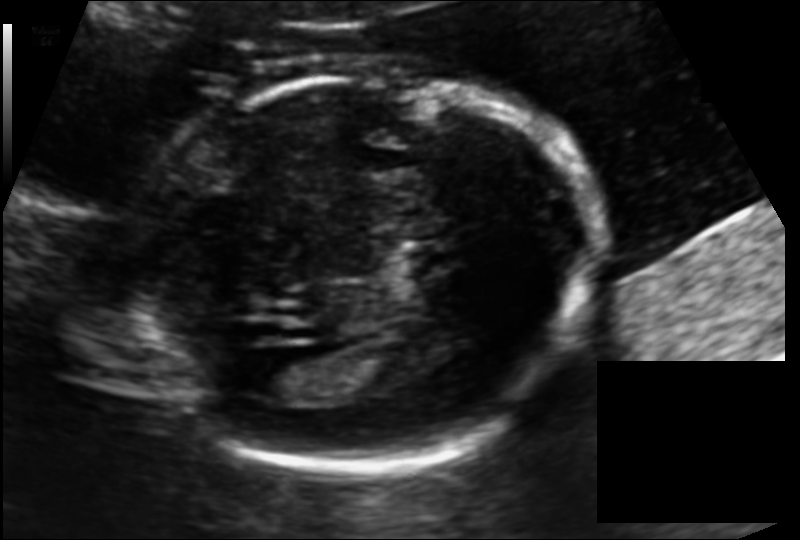
From this fetal ultrasound, estimate the head circumference (image width 99.9 mm).

Head circumference: 173.2 mm.